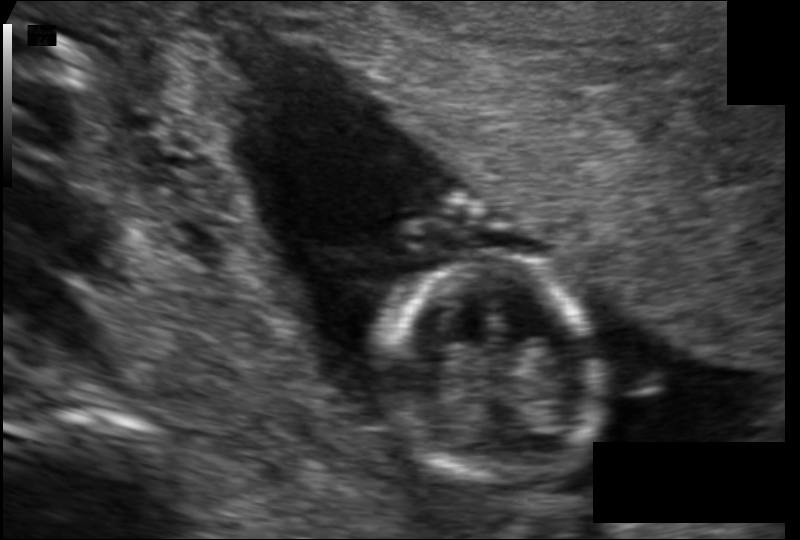
In this fetal head ultrasound, give bounding boxes for the head outline, cavum septum pellucidum (CSP), and lateral ventricle (LV), where visible. Image width: 87.7 mm.

Head: [381,255,596,483]